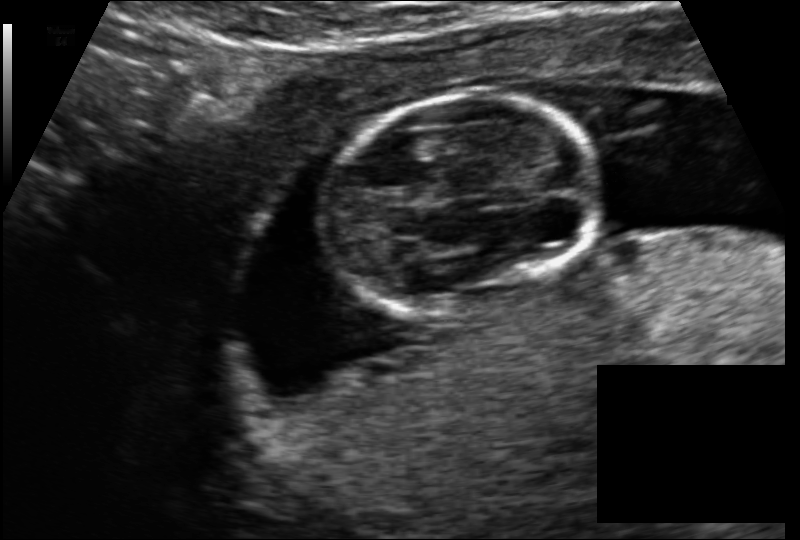
Fetal head ultrasound. Image width: 91.1 mm. Where is the fetal head?

Head bounding box: [324,95,596,313]